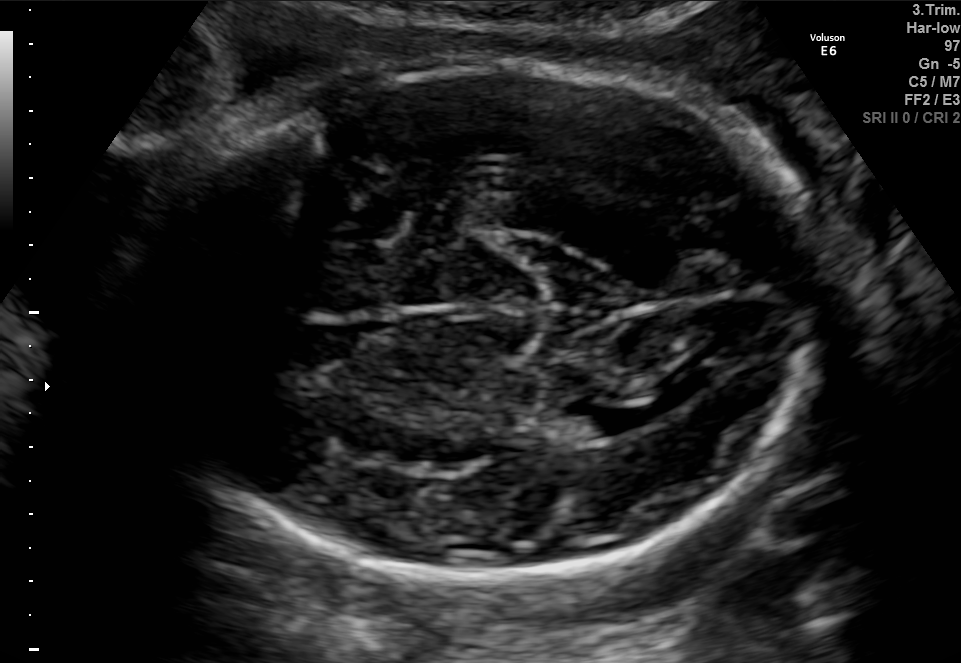
Fetal brain, trans-thalamic plane. Locate the fetal head and, if visible, the cavum septum pellucidum (CSP) and lateral ventricle (LV). Give bounding boxes as [x1,y1,x2,y2].

Head: [129,50,846,583]
Lateral ventricle: [571,398,648,444]